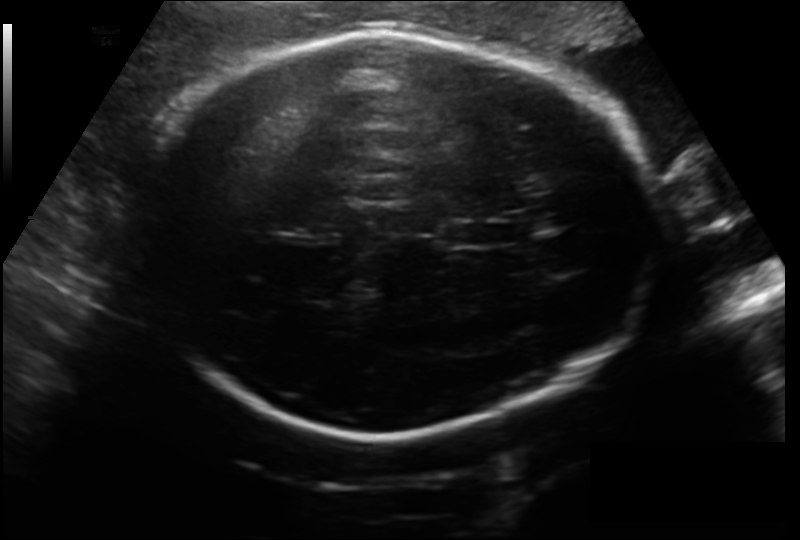
Fetal head ultrasound. Image width: 158.8 mm. Where is the fetal head?

Head bounding box: [145,31,655,434]